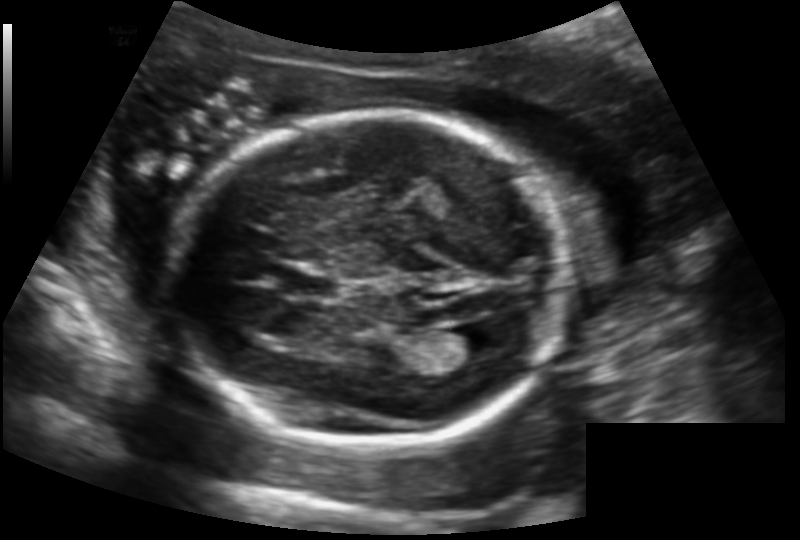
Fetal head ultrasound. Image width: 117.4 mm. Locate the fetal head.

Head: [172,113,568,449]